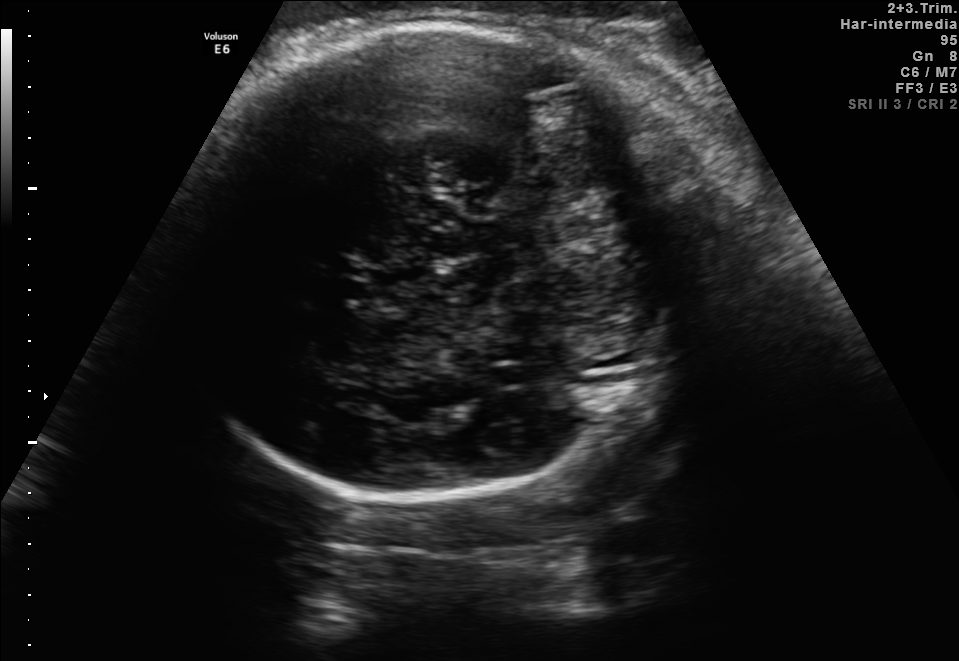
In this fetal brain, trans-cerebellum plane, give bounding boxes for the head outline, cavum septum pellucidum (CSP), and lateral ventricle (LV), where visible.

Head: [172,21,687,500]